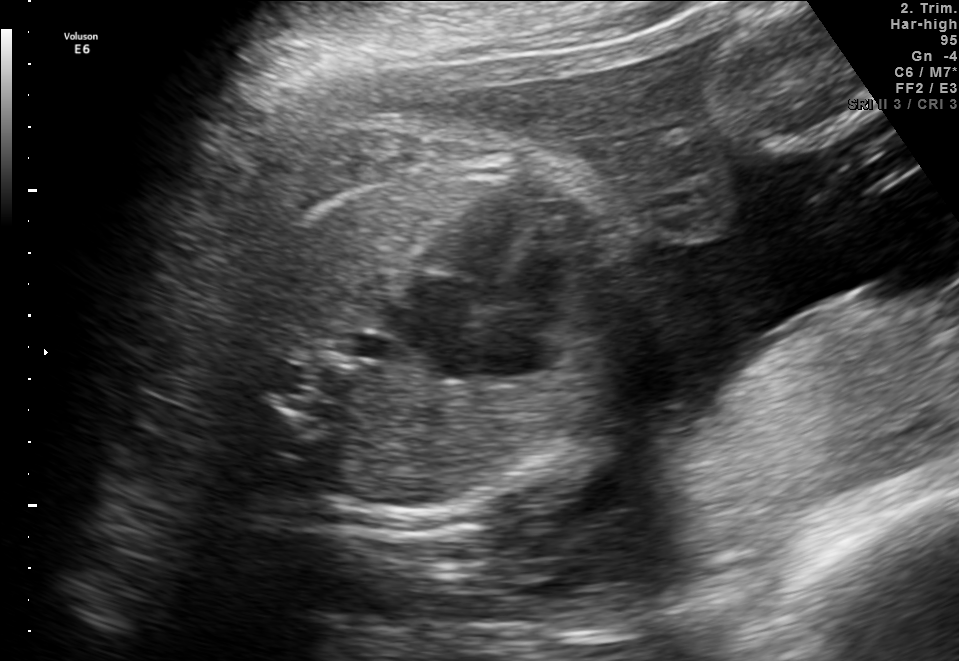
Identify the standard plane in this ultrasound image: fetal abdomen, fetal brain, fetal femur, fetal thorax, maternal cervix, or other. If it's fetal brain and one of the three standard brain planes (trans-thalamic, trans-cerebellum, trans-ventricular), name which.

Fetal thorax